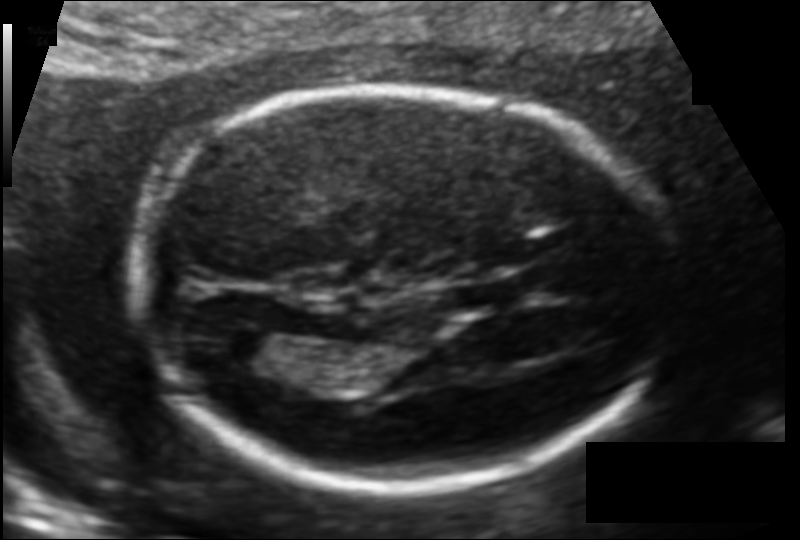
Fetal head ultrasound. Image width: 87.0 mm. Where is the fetal head?

Head bounding box: [138,88,665,489]